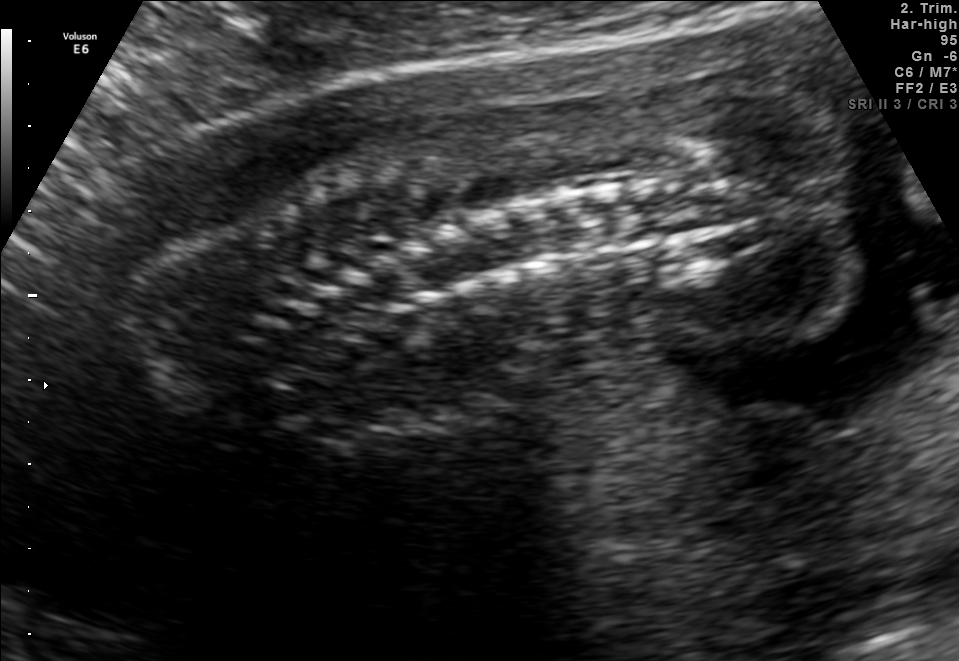
This is a 2D ultrasound frame. Does it show fetal abdomen, fetal brain, fetal femur, fetal thorax, maternal cervix, or other? If it's fetal brain and one of the three standard brain planes (trans-thalamic, trans-cerebellum, trans-ventricular), name which.

Other